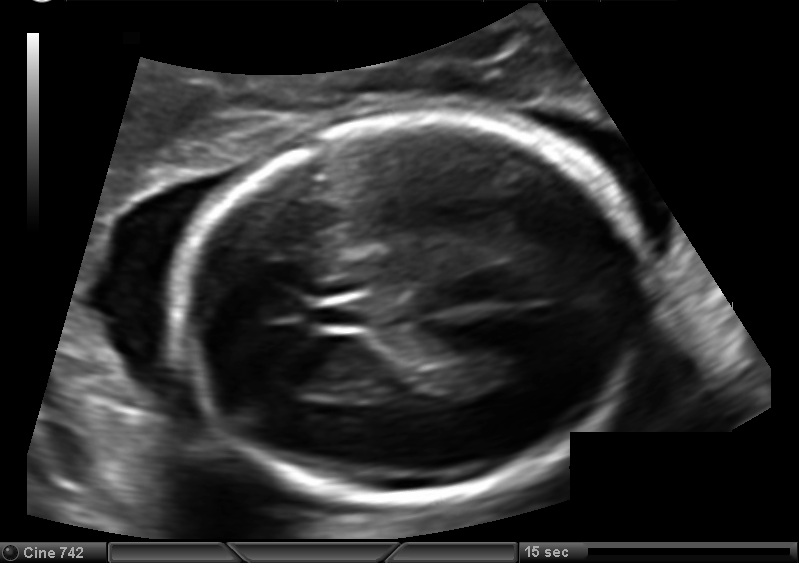
Fetal head ultrasound. Image width: 101.4 mm. Give [x1,y1,x2,y2] bounding boxes for each visible structure among: fetal head, CSP, LV.

Head: [178,114,636,502]
CSP: [313,297,372,332]
Lateral ventricle: [465,339,536,392]